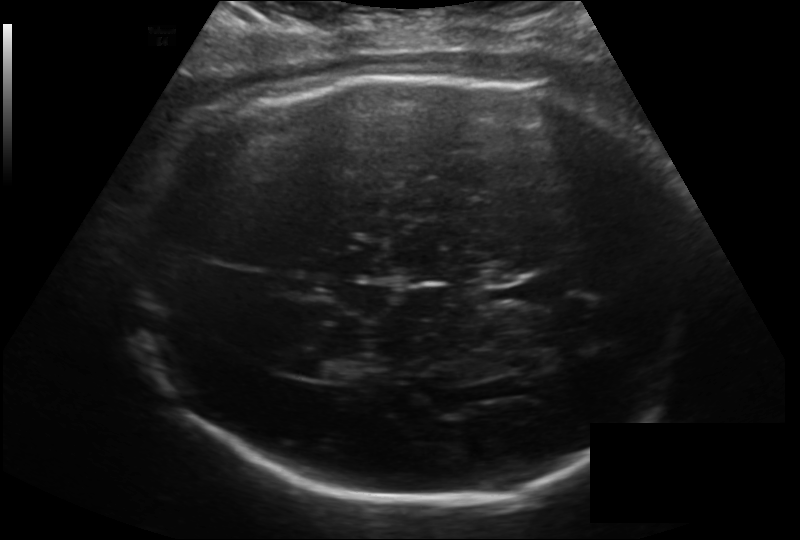
Fetal head ultrasound. Image width: 154.4 mm. Locate the fetal head.

Head: [126,75,707,502]